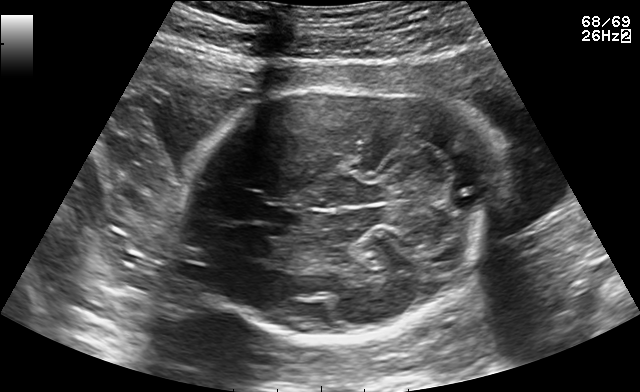
Classify this ultrasound image as one of these — fetal abdomen, fetal brain, fetal femur, fetal thorax, maternal cervix, or other. If it's fetal brain and one of the three standard brain planes (trans-thalamic, trans-cerebellum, trans-ventricular), name which.

Fetal brain (trans-cerebellum plane)